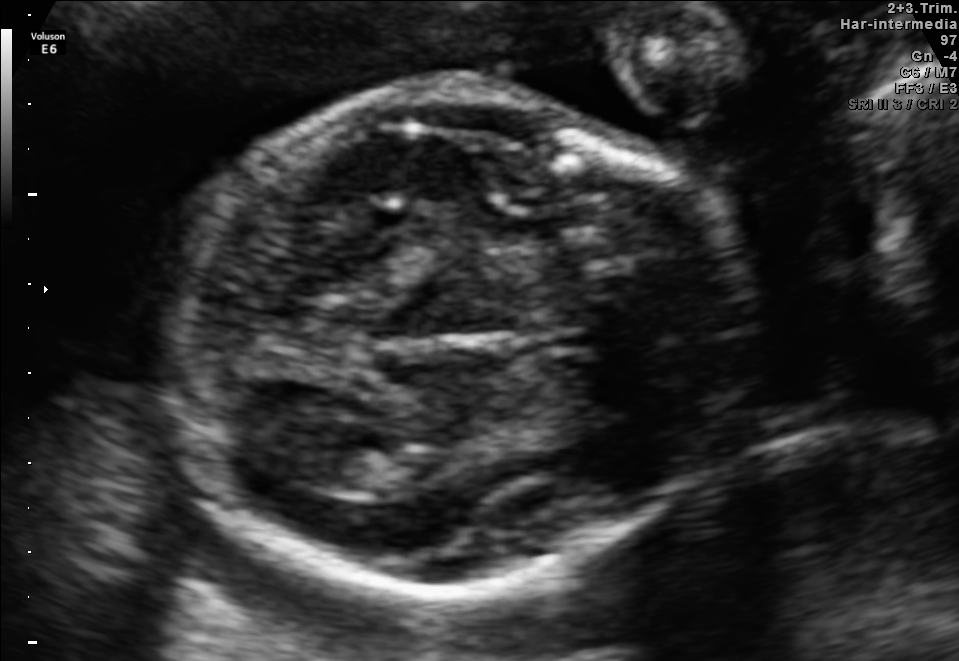
Fetal brain, trans-thalamic plane. Locate the fetal head and, if visible, the cavum septum pellucidum (CSP) and lateral ventricle (LV). Give bounding boxes as [x1,y1,x2,y2].

Head: [161,90,758,601]
Lateral ventricle: [304,439,393,496]